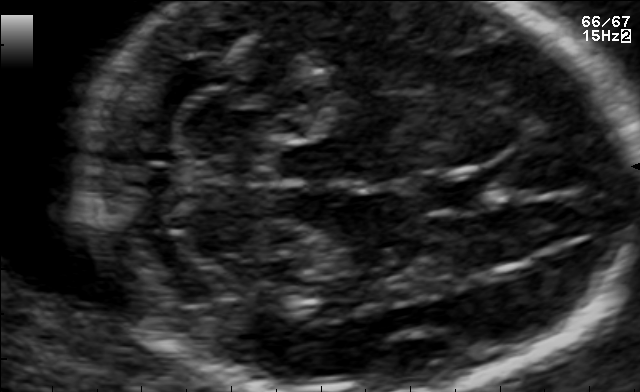
In this fetal brain, trans-cerebellum plane, give bounding boxes for the head outline, cavum septum pellucidum (CSP), and lateral ventricle (LV), where visible.

Head: [81,4,635,391]
CSP: [415,163,504,219]